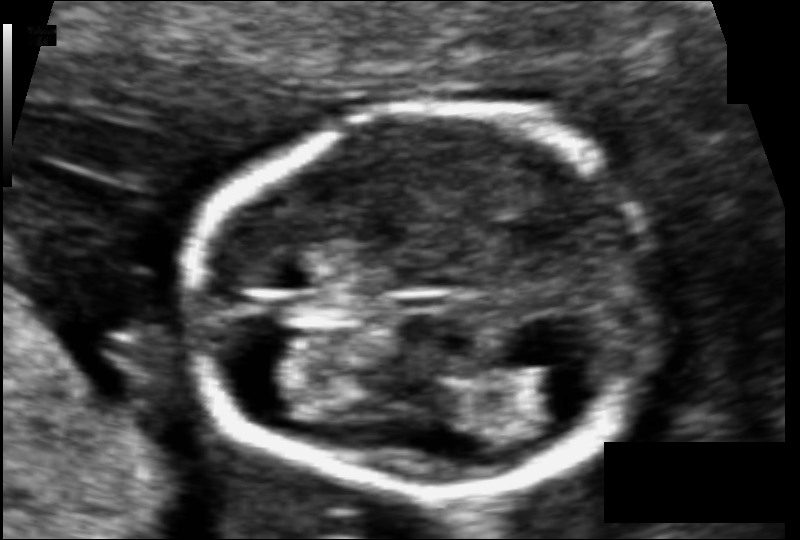
From this fetal ultrasound, estimate the head circumference (image width 52.4 mm).

Head circumference: 90.3 mm.